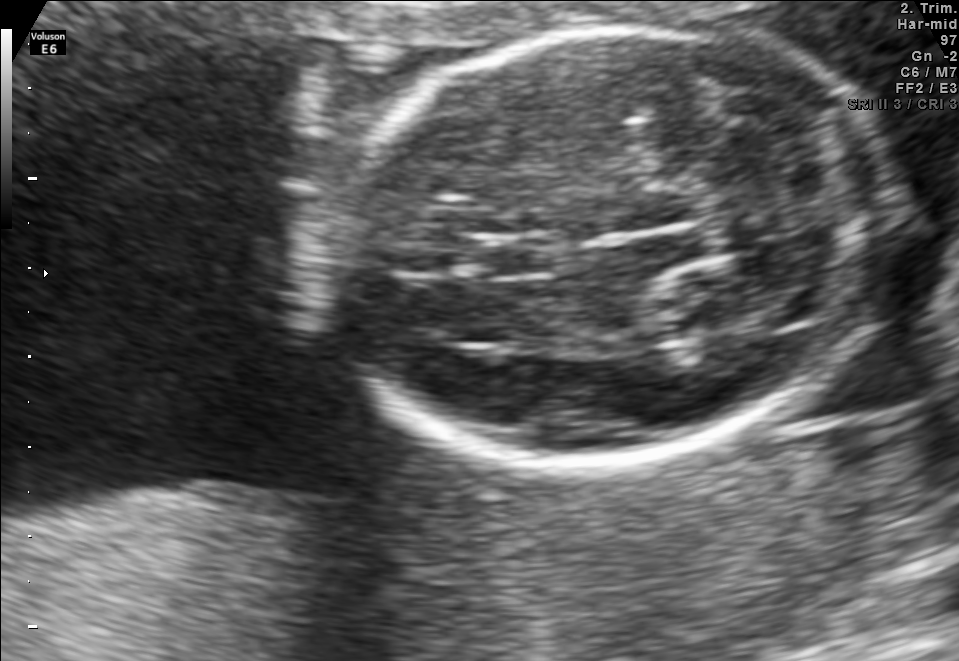
Fetal brain, trans-thalamic plane. Locate the fetal head.

Head: [317,30,898,461]